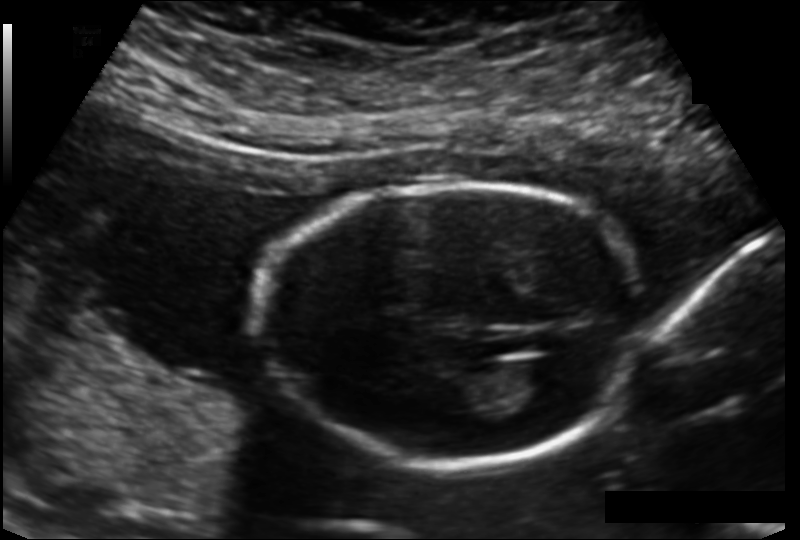
Fetal head ultrasound. Image width: 107.7 mm. Locate the fetal head and, if visible, the cavum septum pellucidum (CSP) and lateral ventricle (LV). Give bounding boxes as [x1,y1,x2,y2].

Head: [260,181,647,465]